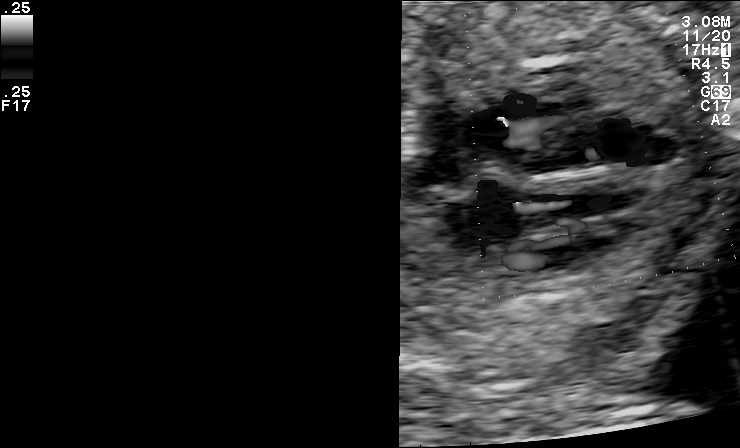
Classify this ultrasound image as one of these — fetal abdomen, fetal brain, fetal femur, fetal thorax, maternal cervix, or other. If it's fetal brain and one of the three standard brain planes (trans-thalamic, trans-cerebellum, trans-ventricular), name which.

Other